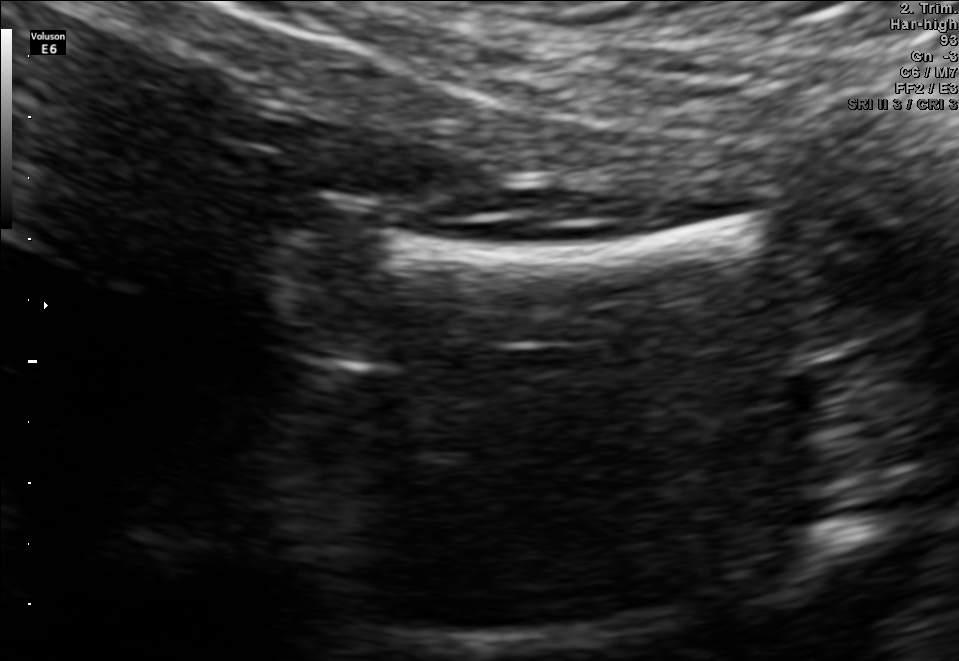
This is a 2D ultrasound frame. Does it show fetal abdomen, fetal brain, fetal femur, fetal thorax, maternal cervix, or other? If it's fetal brain and one of the three standard brain planes (trans-thalamic, trans-cerebellum, trans-ventricular), name which.

Fetal femur